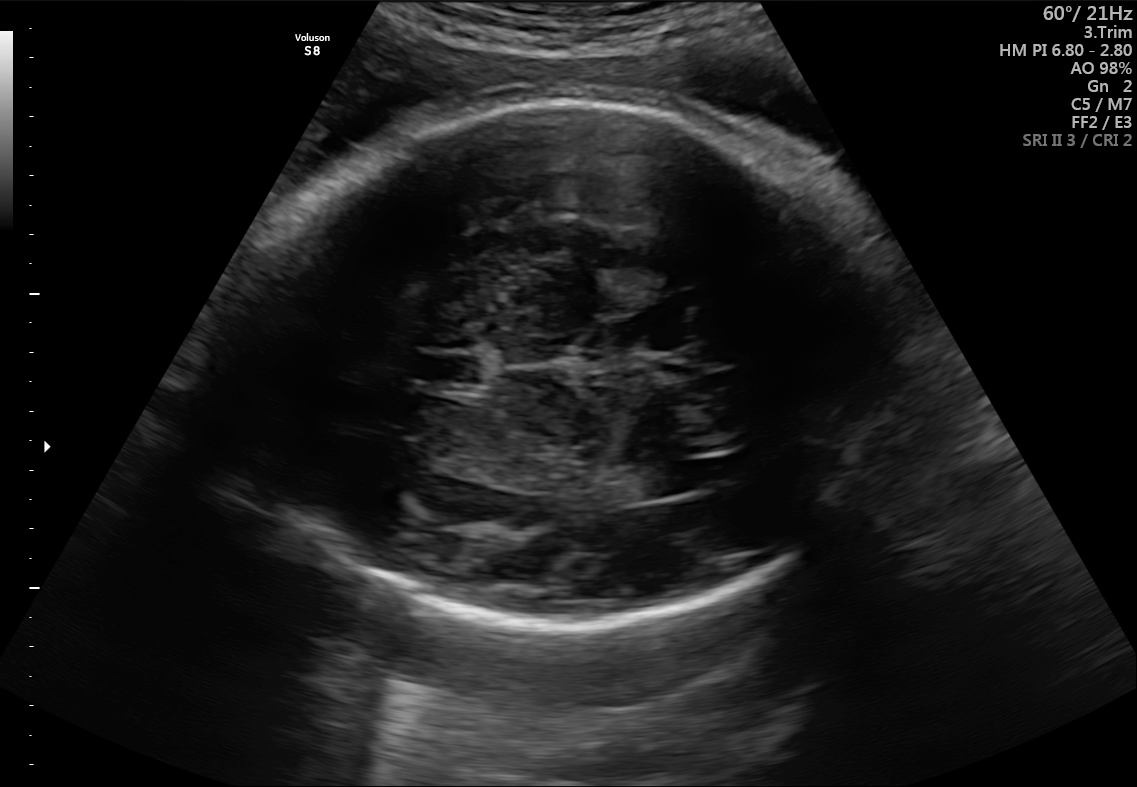
Fetal brain, trans-ventricular plane. Give [x1,y1,x2,y2] bounding boxes for each visible structure among: fetal head, CSP, LV.

Head: [218,94,914,633]
CSP: [423,354,481,384]
Lateral ventricle: [637,457,702,501]